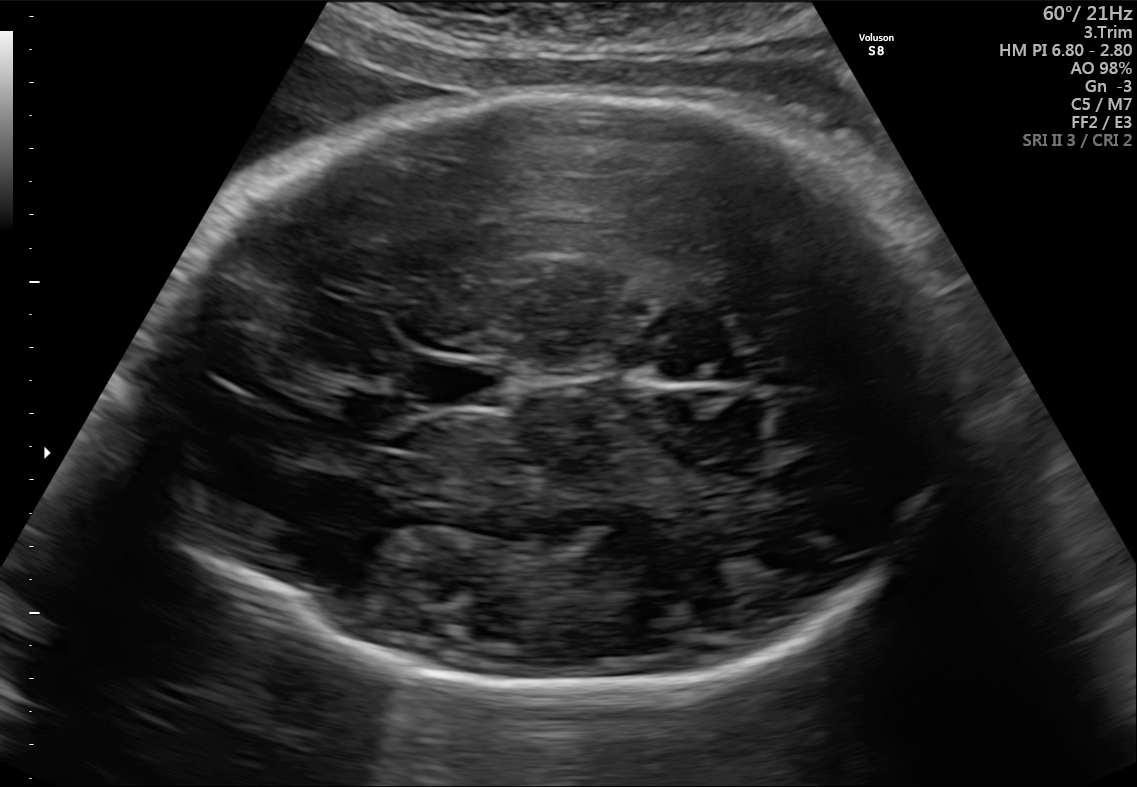
In this fetal brain, trans-thalamic plane, give the bounding box of the cavum septum pellucidum.

[424,359,500,410]